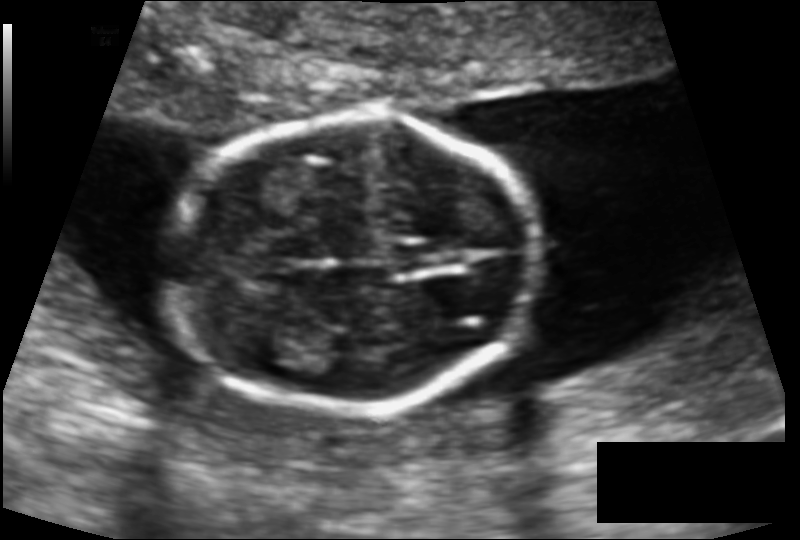
Estimate the fetal head circumference from this 2D ultrasound.

Head circumference: 122.0 mm (image width 89.5 mm).